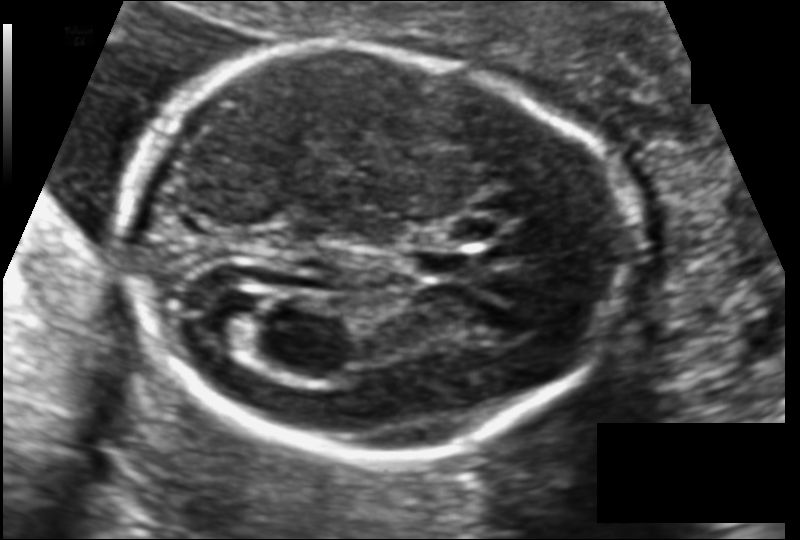
Fetal head ultrasound. Image width: 93.1 mm. Give [x1,y1,x2,y2] bounding boxes for each visible structure among: fetal head, CSP, LV.

Head: [123,49,622,458]
CSP: [409,248,473,278]
Lateral ventricle: [189,282,271,356]